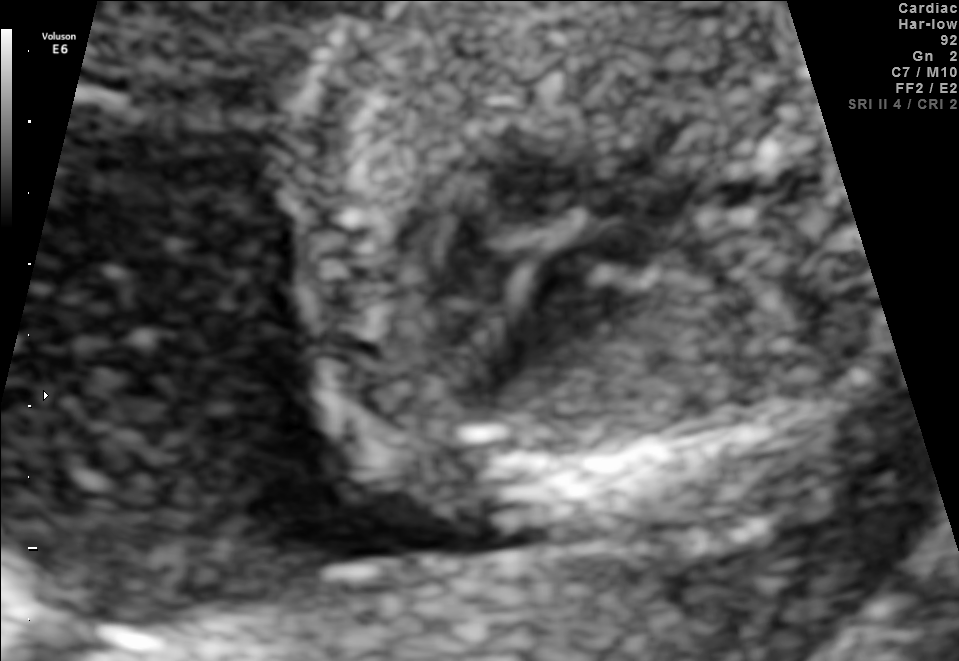
Identify the standard plane in this ultrasound image: fetal abdomen, fetal brain, fetal femur, fetal thorax, maternal cervix, or other. If it's fetal brain and one of the three standard brain planes (trans-thalamic, trans-cerebellum, trans-ventricular), name which.

Fetal thorax